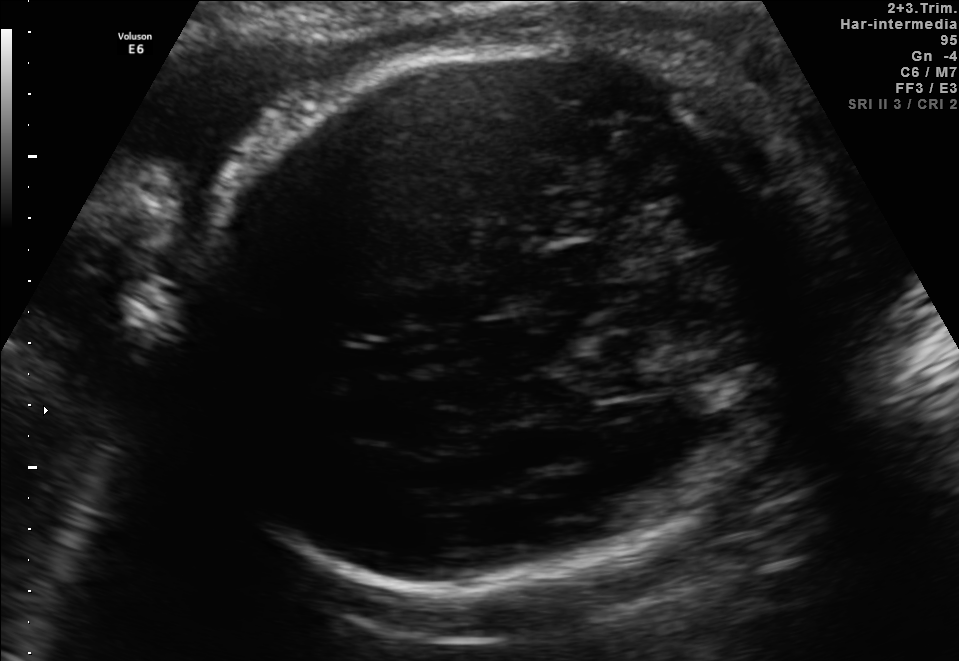
This is a 2D ultrasound frame. Does it show fetal abdomen, fetal brain, fetal femur, fetal thorax, maternal cervix, or other? If it's fetal brain and one of the three standard brain planes (trans-thalamic, trans-cerebellum, trans-ventricular), name which.

Fetal brain (trans-cerebellum plane)